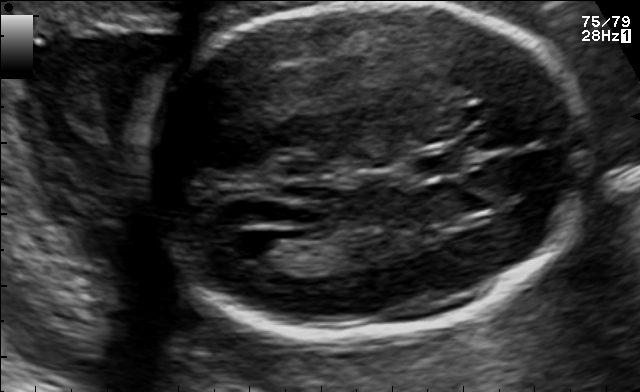
Fetal brain, trans-ventricular plane. Where is the fetal head?

Head bounding box: [123,2,606,346]